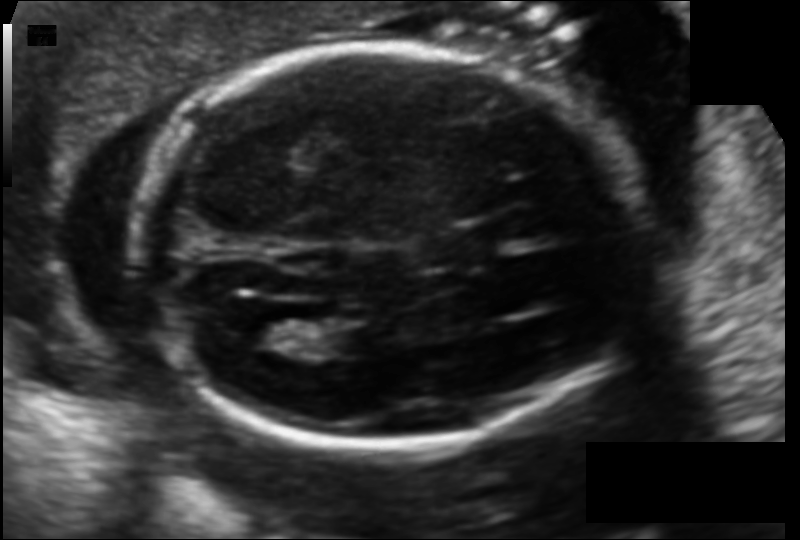
Fetal head ultrasound. Image width: 96.5 mm. Locate the cavum septum pellucidum.

CSP: [421,230,485,272]